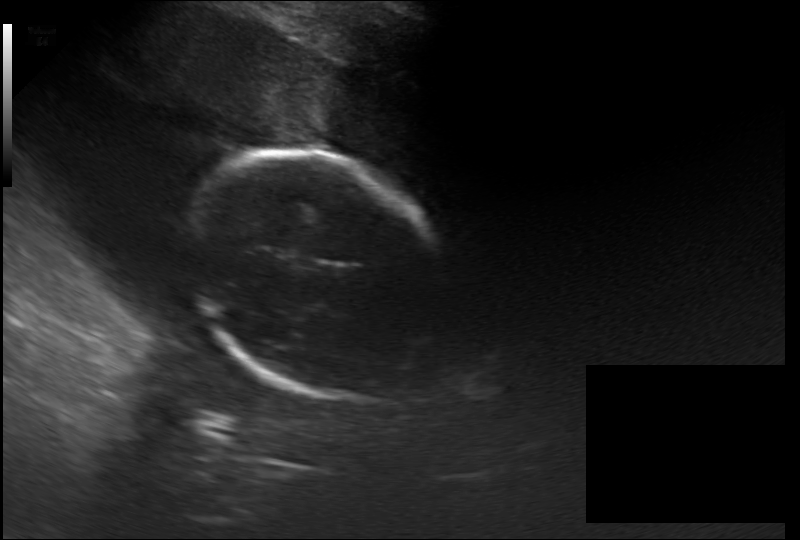
Estimate the fetal head circumference from this 2D ultrasound. Image width: 211.0 mm.

Head circumference: 217.9 mm.